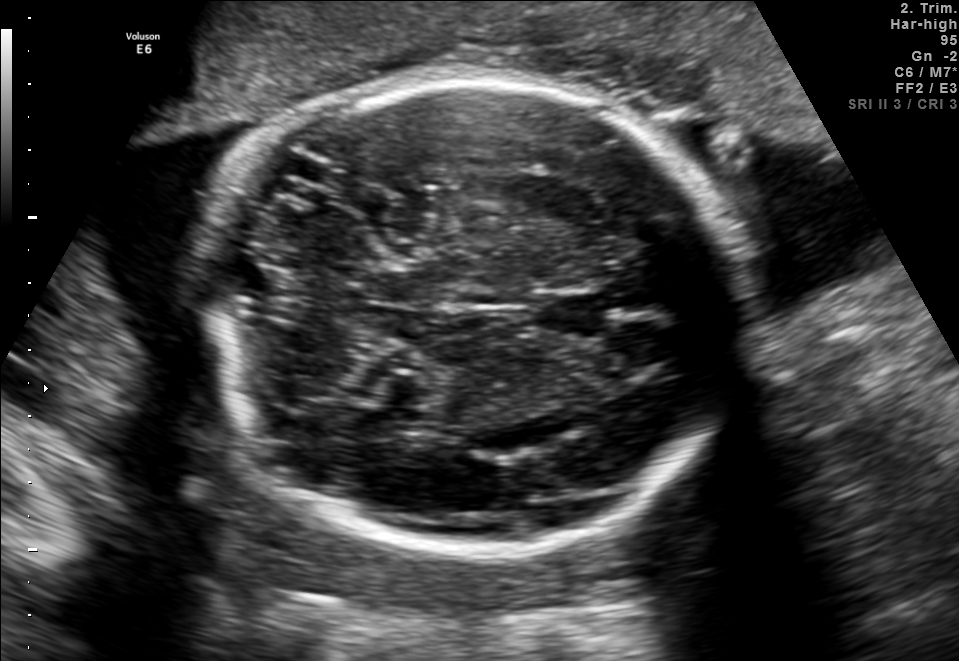
Fetal brain, trans-cerebellum plane. Locate the cavum septum pellucidum.

CSP: [536,292,603,339]